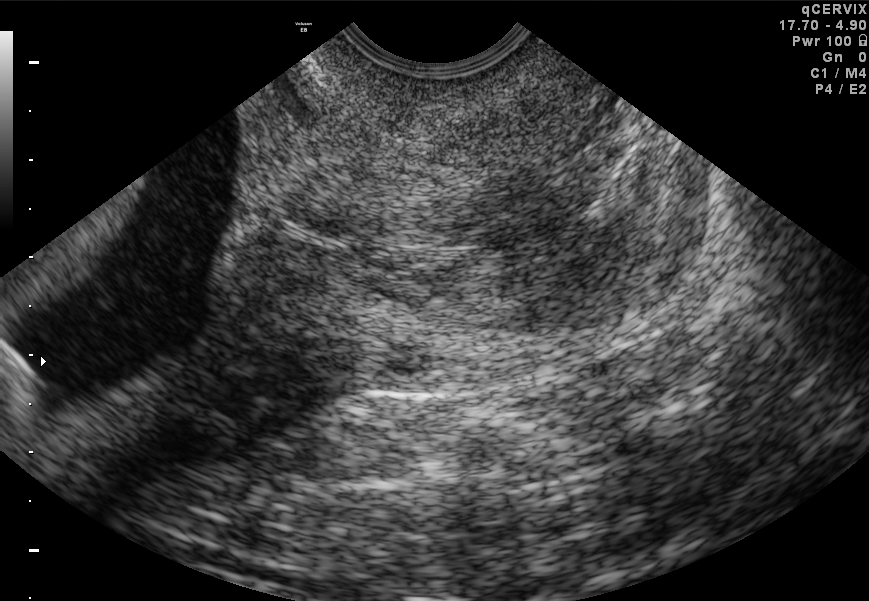
This is a 2D ultrasound frame. Does it show fetal abdomen, fetal brain, fetal femur, fetal thorax, maternal cervix, or other? If it's fetal brain and one of the three standard brain planes (trans-thalamic, trans-cerebellum, trans-ventricular), name which.

Maternal cervix